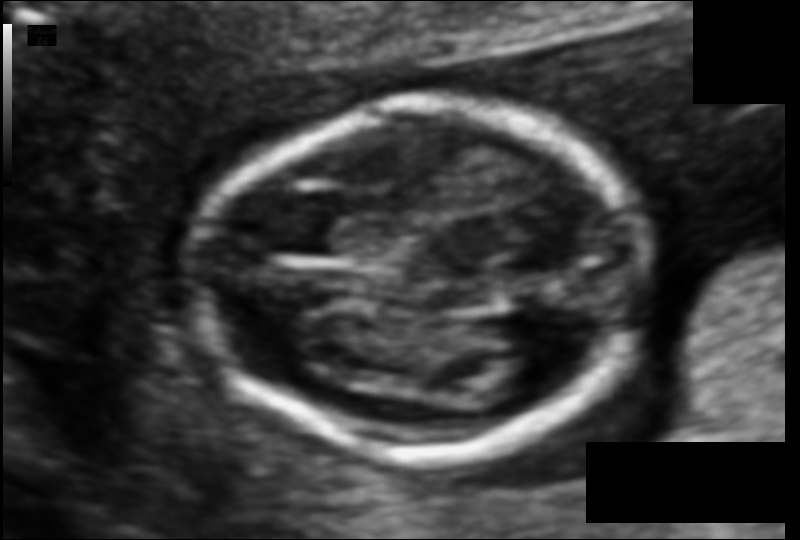
In this fetal head ultrasound, give the bounding box of the fetal head. Image width: 61.5 mm.

[197,105,648,458]